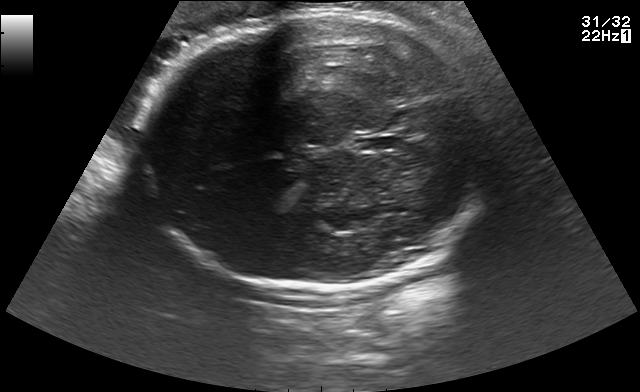
Fetal brain, trans-thalamic plane. Where is the fetal head?

Head bounding box: [138,14,495,290]